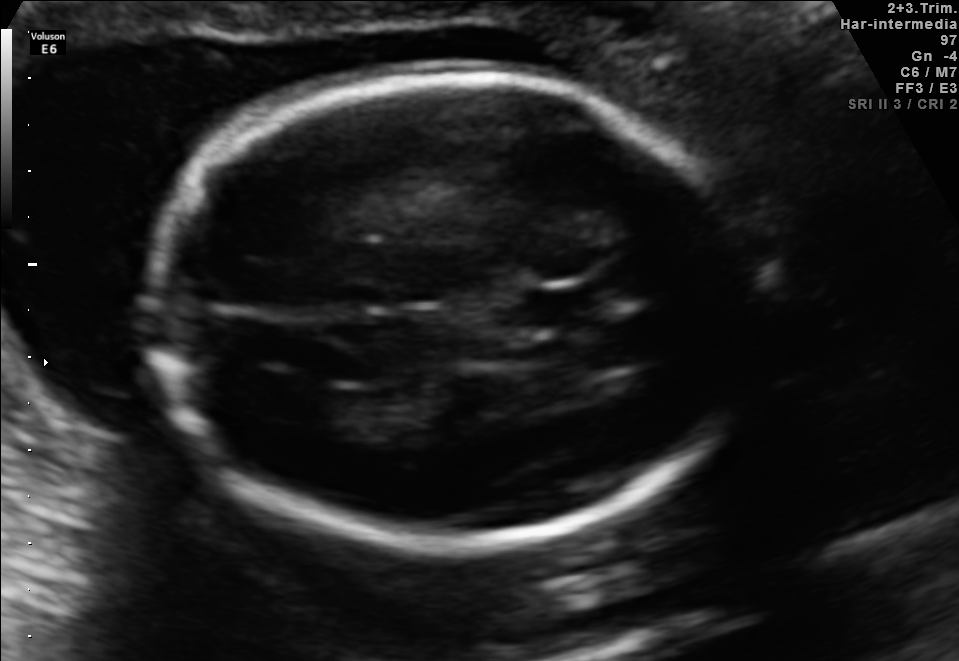
In this fetal brain, trans-ventricular plane, give the bounding box of the lateral ventricle.

[270,377,345,434]